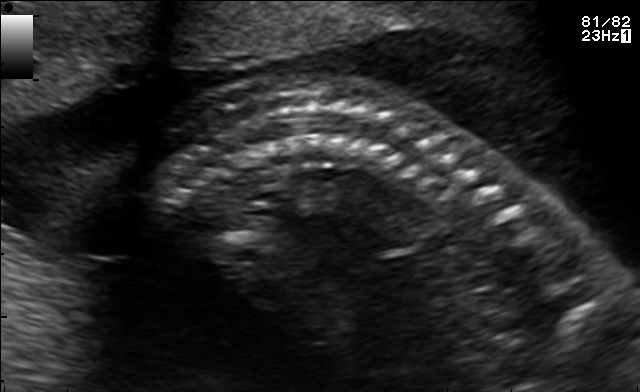
Identify the standard plane in this ultrasound image: fetal abdomen, fetal brain, fetal femur, fetal thorax, maternal cervix, or other. If it's fetal brain and one of the three standard brain planes (trans-thalamic, trans-cerebellum, trans-ventricular), name which.

Other